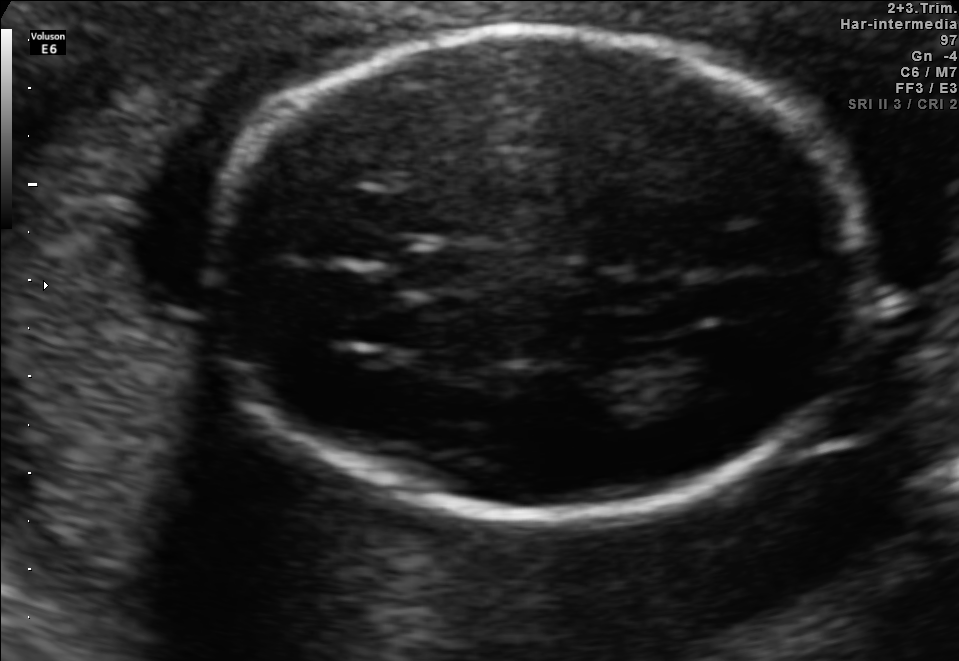
In this fetal brain, trans-thalamic plane, give the bounding box of the fetal head.

[211,31,862,516]